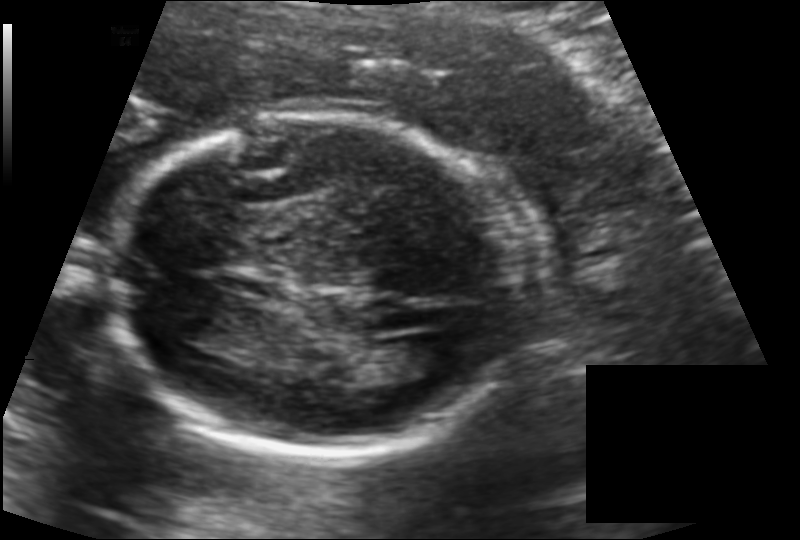
Estimate the fetal head circumference from this 2D ultrasound.

Head circumference: 172.3 mm (image width 113.5 mm).